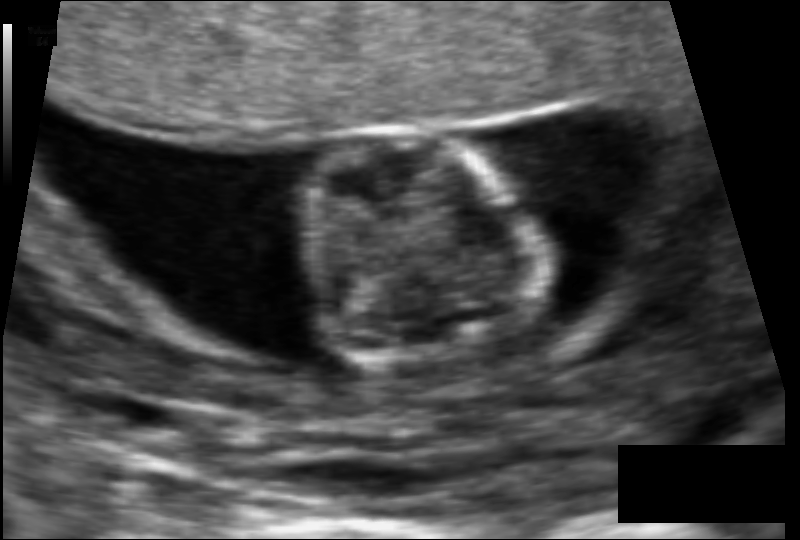
In this fetal head ultrasound, give bounding boxes for the head outline, cavum septum pellucidum (CSP), and lateral ventricle (LV), where visible. Image width: 63.1 mm.

Head: [296,128,531,373]